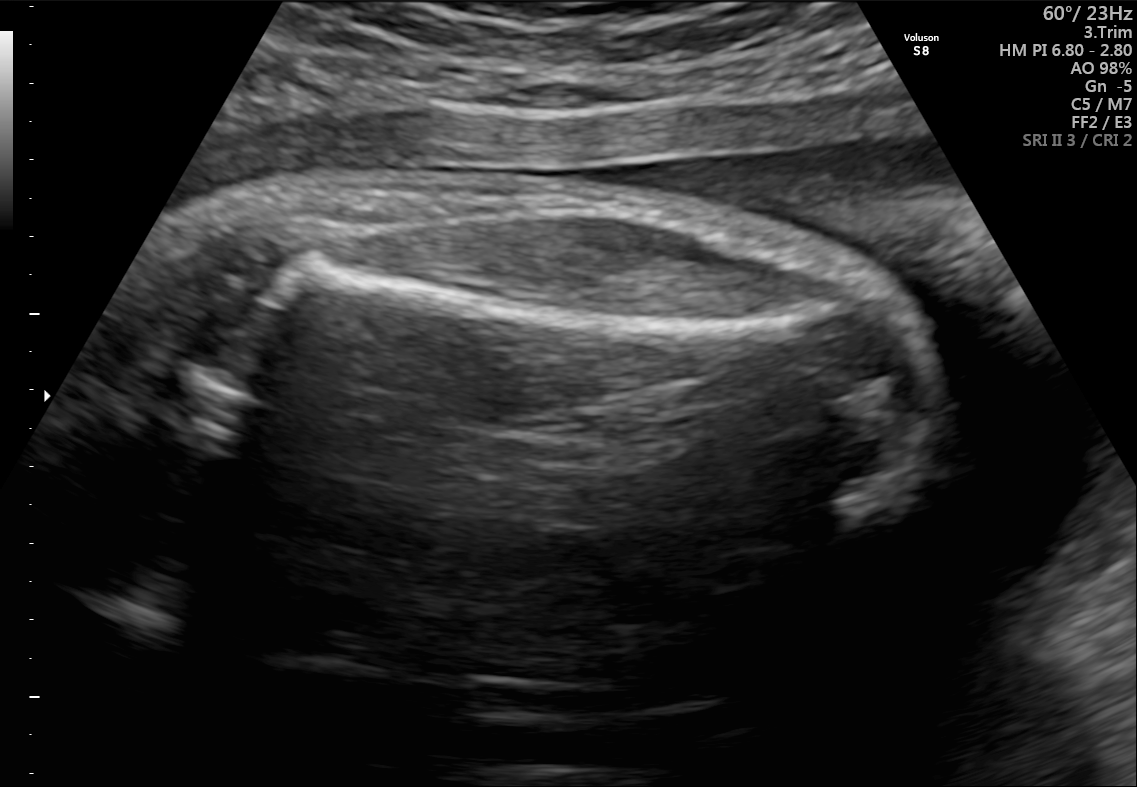
This is a 2D ultrasound frame. Does it show fetal abdomen, fetal brain, fetal femur, fetal thorax, maternal cervix, or other? If it's fetal brain and one of the three standard brain planes (trans-thalamic, trans-cerebellum, trans-ventricular), name which.

Fetal femur